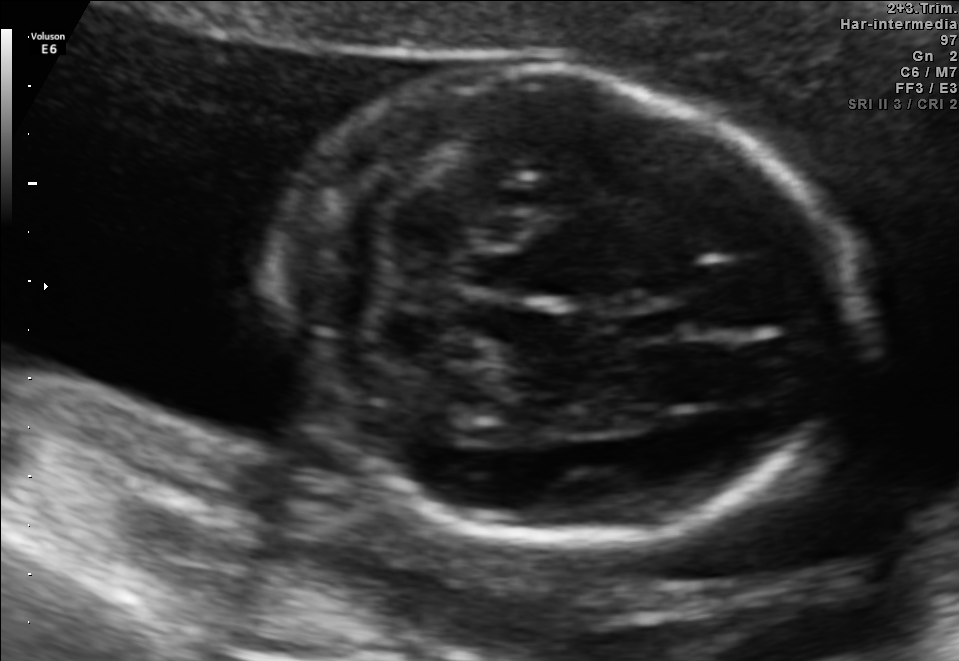
Fetal brain, trans-cerebellum plane. Locate the cavum septum pellucidum.

CSP: [621,299,693,345]